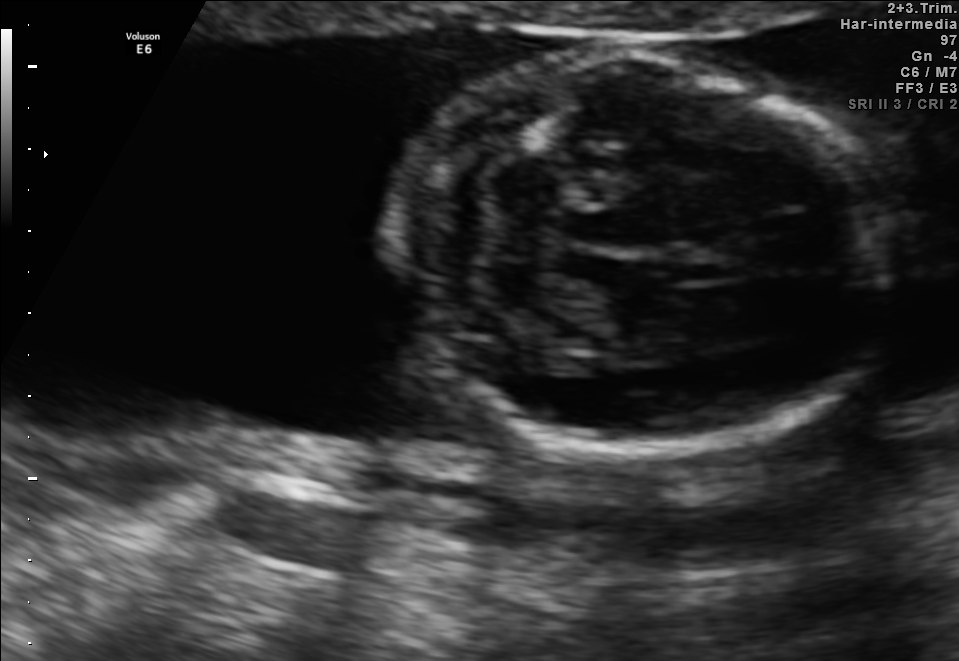
Fetal brain, trans-cerebellum plane. Locate the fetal head.

Head: [393,51,892,458]